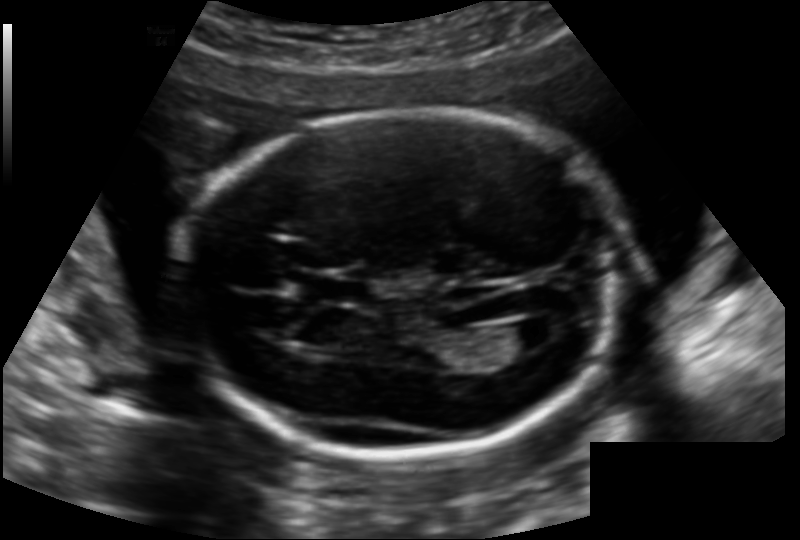
In this fetal head ultrasound, give bounding boxes for the head outline, cavum septum pellucidum (CSP), and lateral ventricle (LV), where visible. Image width: 113.4 mm.

Head: [184,109,618,453]
CSP: [302,274,368,305]
Lateral ventricle: [497,313,556,357]